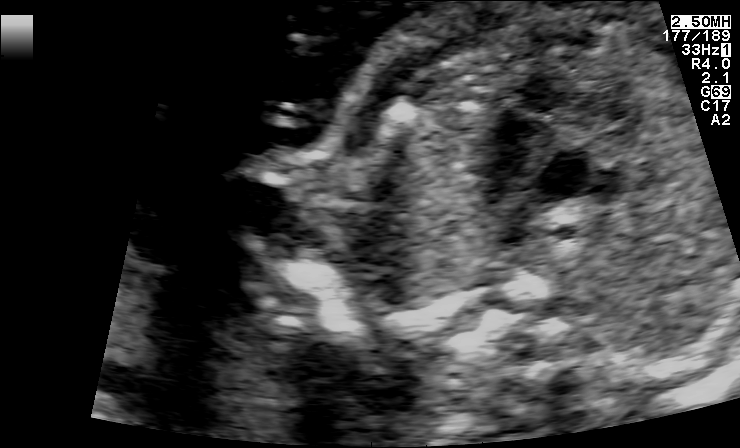
Which standard ultrasound plane is shown: fetal abdomen, fetal brain, fetal femur, fetal thorax, maternal cervix, or other? If it's fetal brain and one of the three standard brain planes (trans-thalamic, trans-cerebellum, trans-ventricular), name which.

Fetal thorax